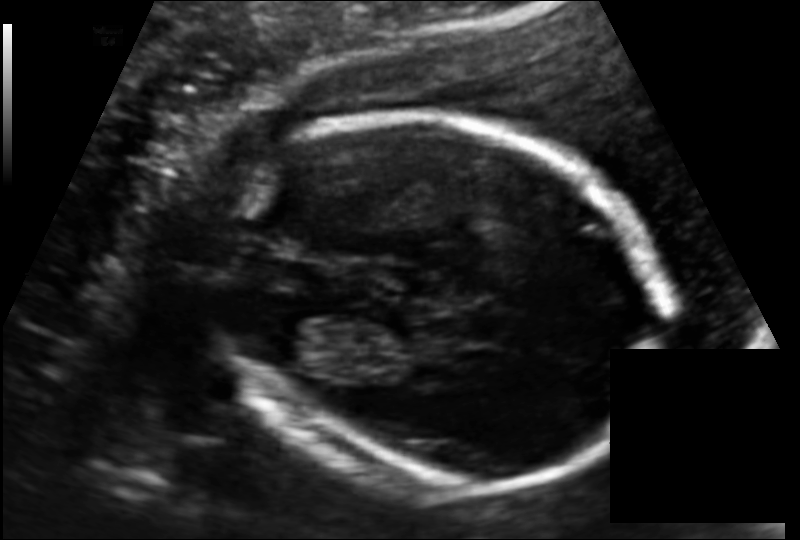
Estimate the fetal head circumference from this 2D ultrasound. Image width: 103.9 mm.

Head circumference: 172.3 mm.